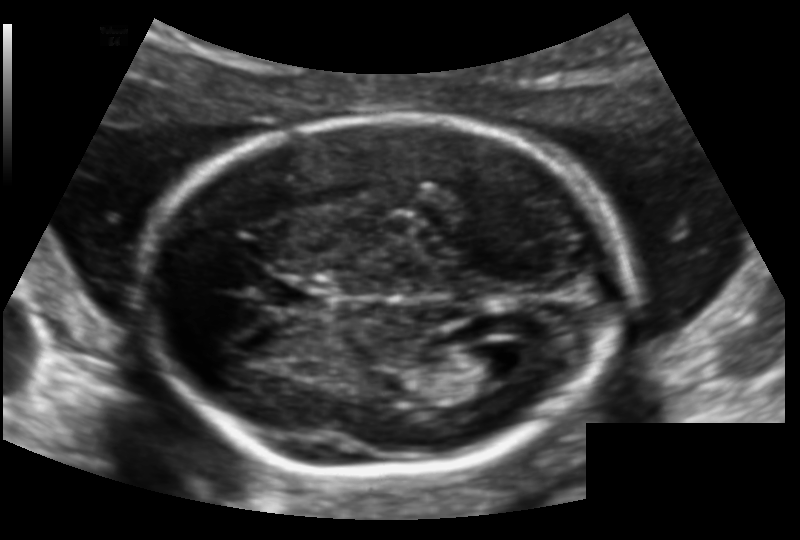
Fetal head ultrasound. Image width: 102.0 mm. Give [x1,y1,x2,y2] bounding boxes for each visible structure among: fetal head, CSP, LV.

Head: [145,115,623,477]
CSP: [266,276,325,313]
Lateral ventricle: [452,337,520,390]